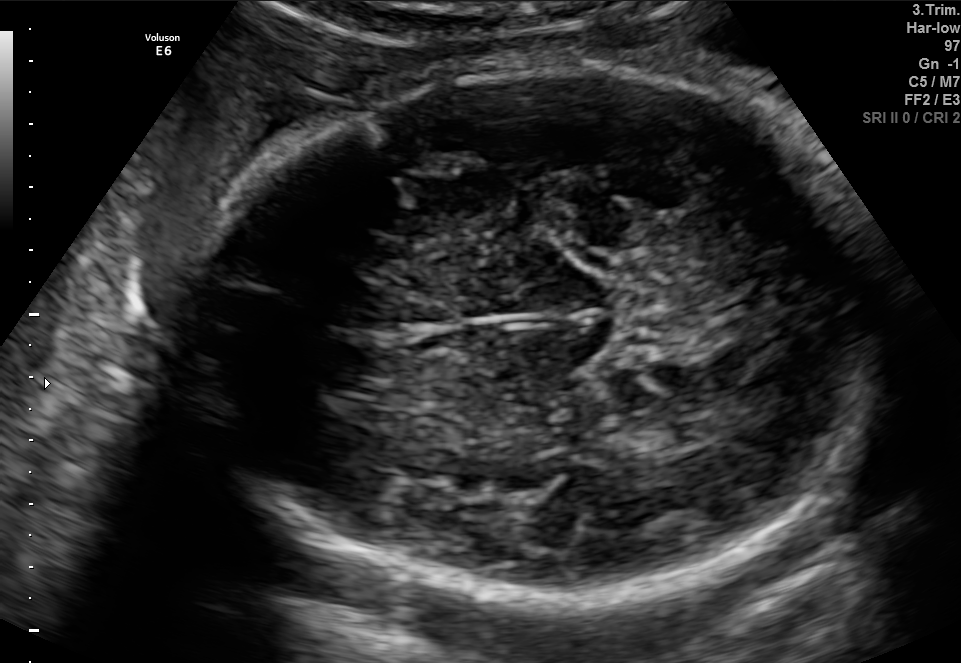
Fetal brain, trans-thalamic plane. Where is the fetal head?

Head bounding box: [182,60,875,597]